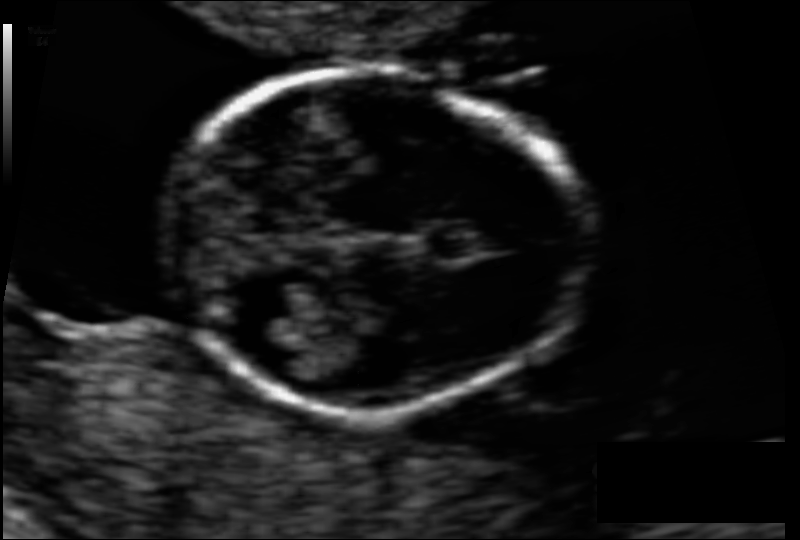
Estimate the fetal head circumference from this 2D ultrasound. Image width: 52.1 mm.

Head circumference: 79.1 mm.